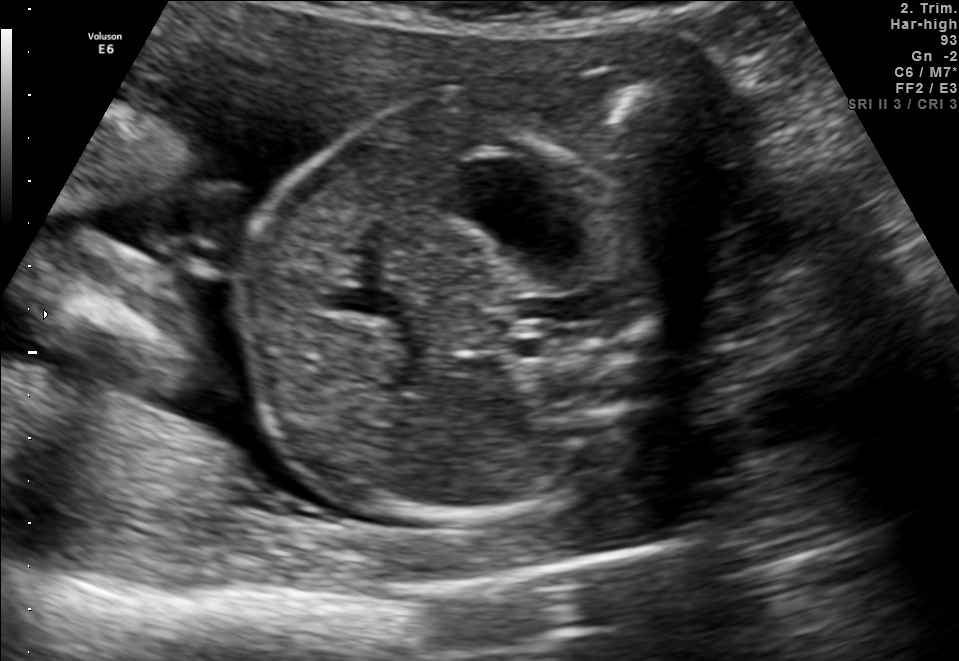
Classify this ultrasound image as one of these — fetal abdomen, fetal brain, fetal femur, fetal thorax, maternal cervix, or other. If it's fetal brain and one of the three standard brain planes (trans-thalamic, trans-cerebellum, trans-ventricular), name which.

Fetal abdomen